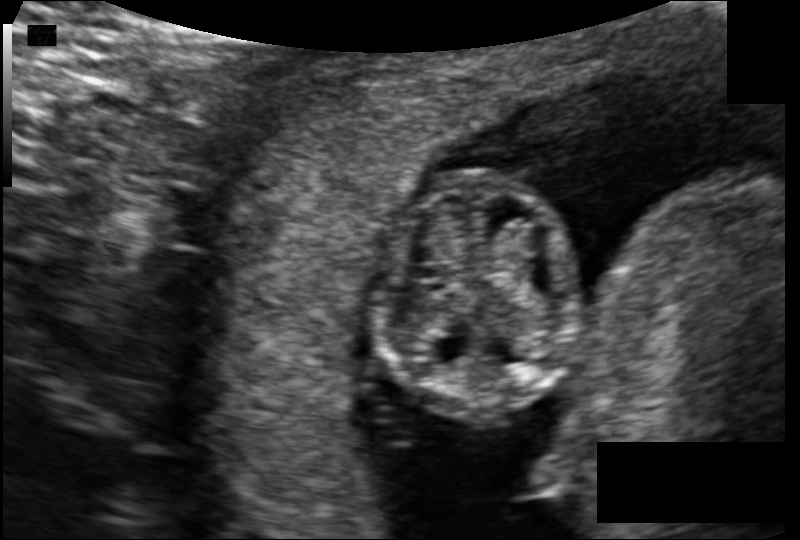
Estimate the fetal head circumference from this 2D ultrasound.

Head circumference: 74.3 mm (image width 81.0 mm).